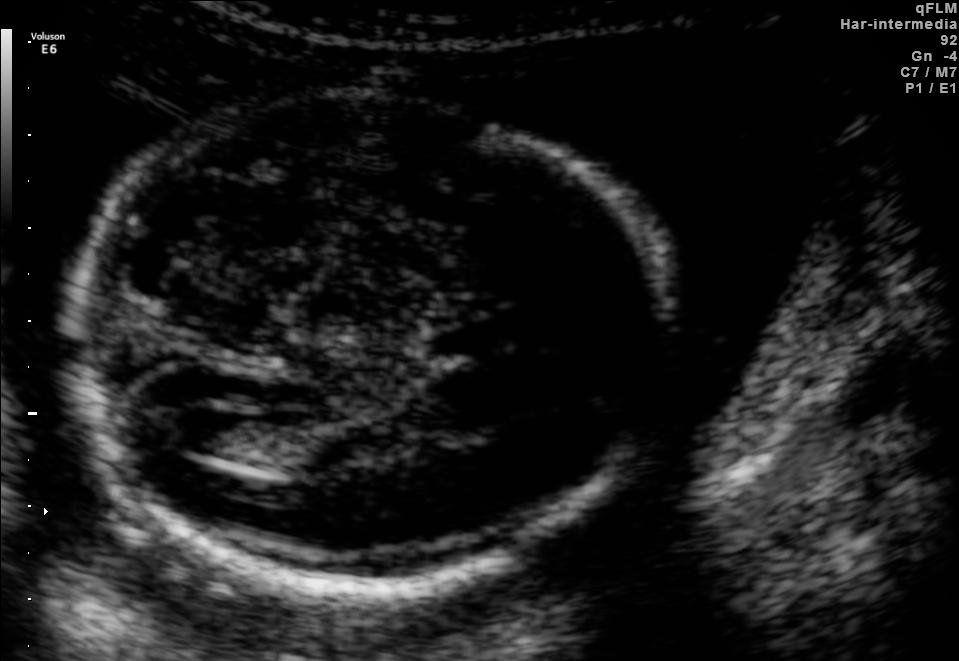
Fetal brain, trans-ventricular plane. Locate the lateral ventricle.

Lateral ventricle: [165,401,250,462]